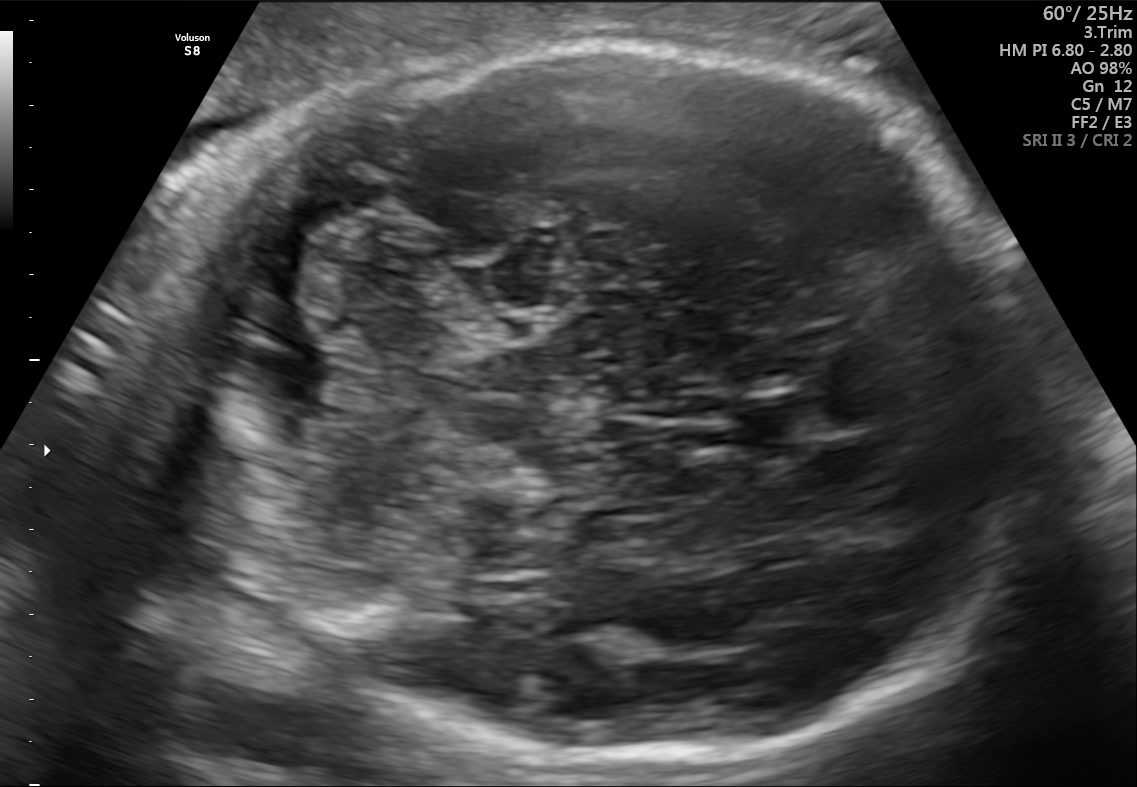
In this fetal brain, trans-cerebellum plane, give bounding boxes for the head outline, cavum septum pellucidum (CSP), and lateral ventricle (LV), where visible.

Head: [145,42,1049,760]
CSP: [732,386,832,461]